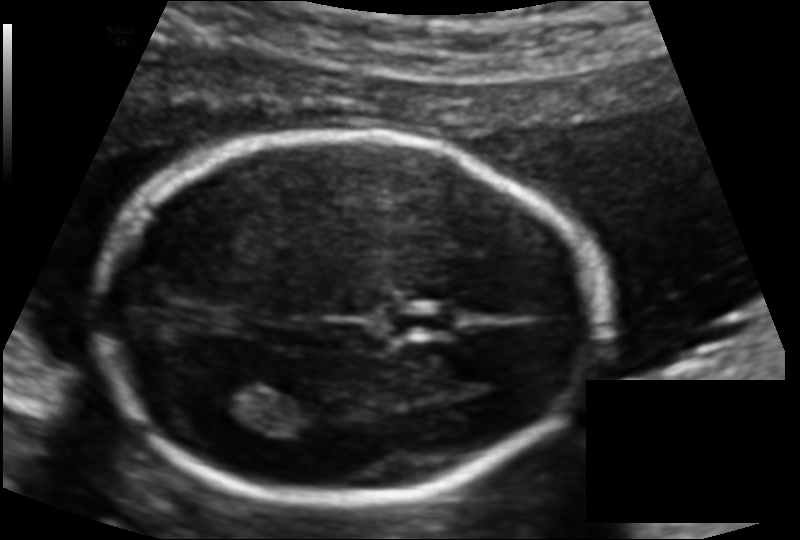
Fetal head ultrasound. Image width: 91.6 mm. Locate the fetal head.

Head: [101,135,602,500]